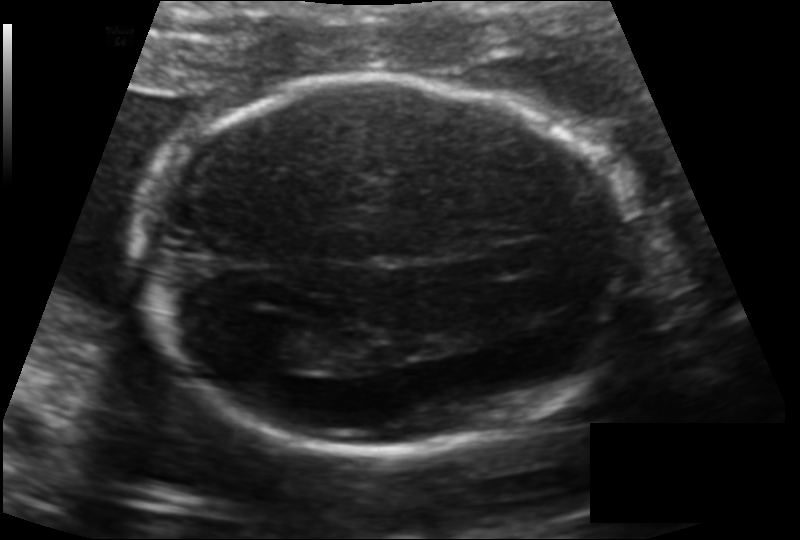
Estimate the fetal head circumference from this 2D ultrasound. Image width: 107.0 mm.

Head circumference: 192.5 mm.